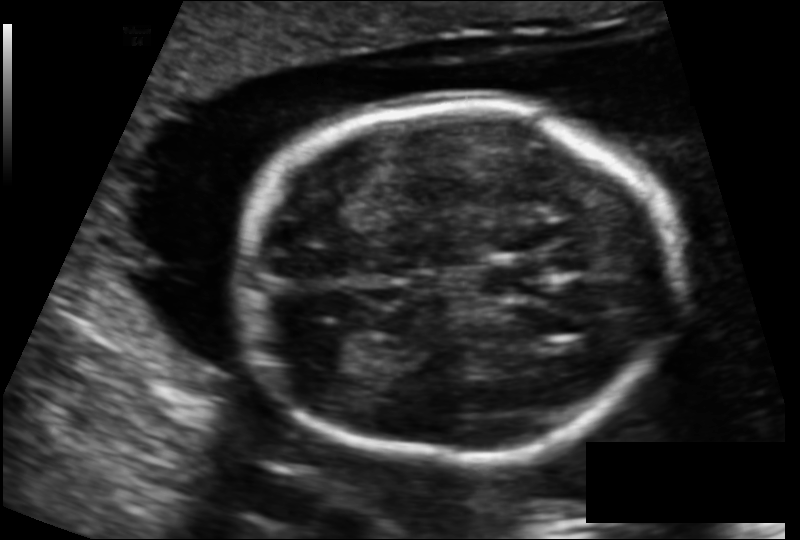
In this fetal head ultrasound, give the bounding box of the fetal head. Image width: 104.4 mm.

[239,105,677,462]